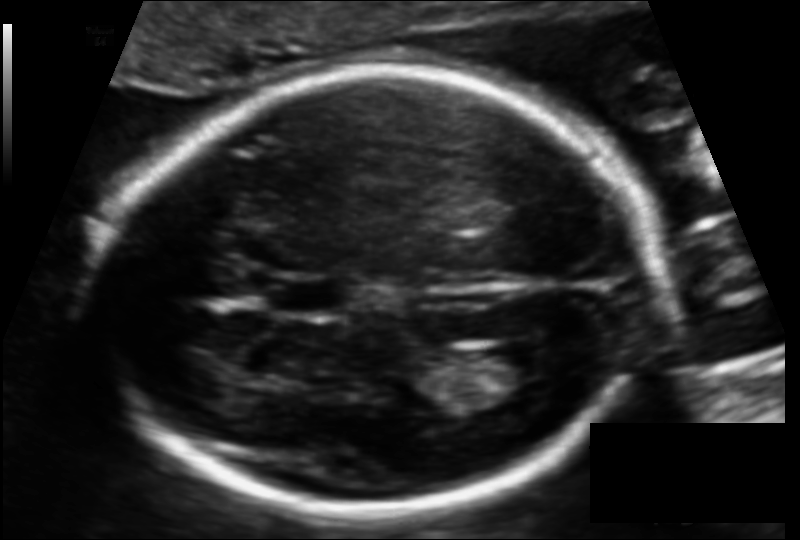
Measure the fetal head circumference shown in this ultrasound image. Image width: 89.8 mm.

Head circumference: 186.5 mm.